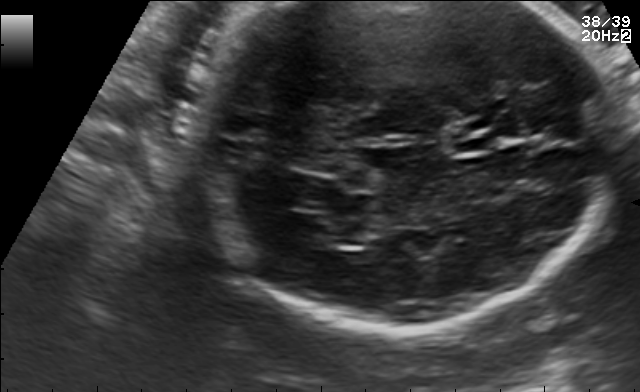
Fetal brain, trans-cerebellum plane. Locate the lateral ventricle.

Lateral ventricle: [301,215,366,246]